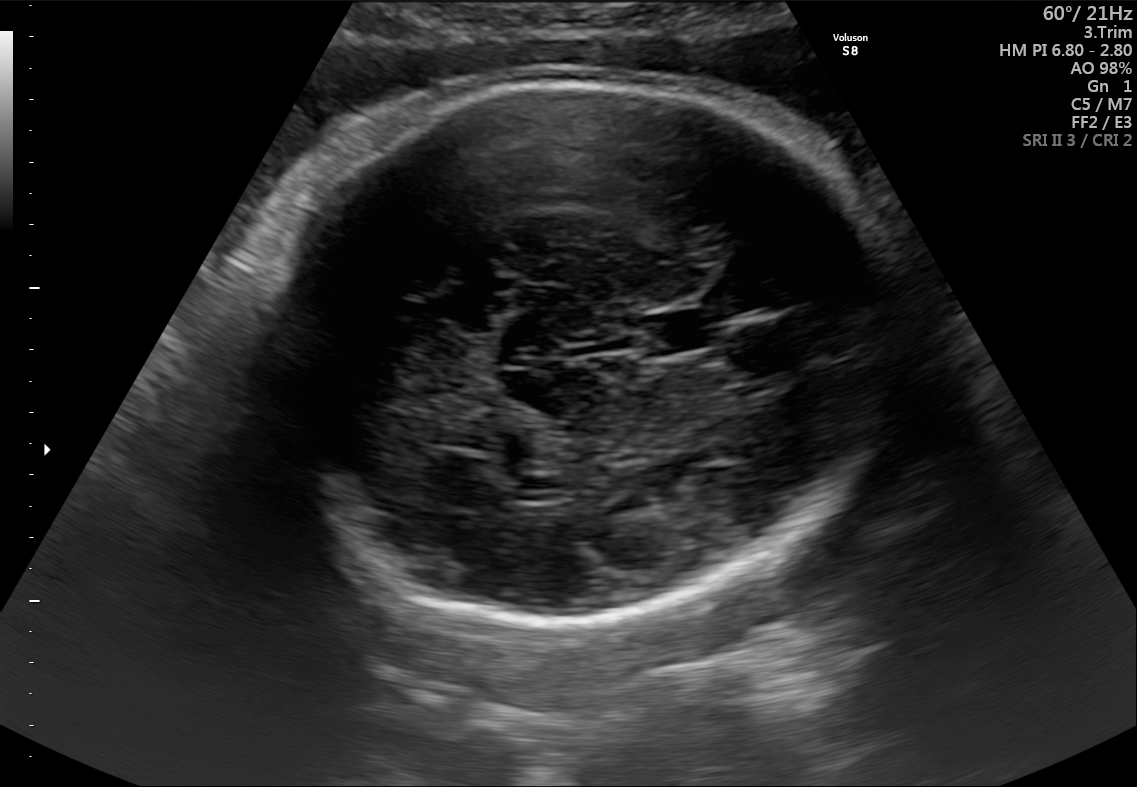
In this fetal brain, trans-thalamic plane, give the bounding box of the fetal head.

[263,75,916,614]